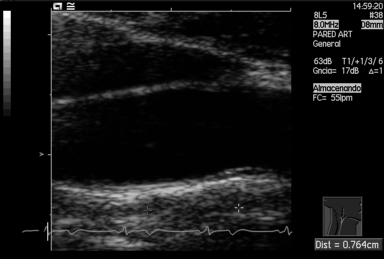
Classify this ultrasound image as one of these — fetal abdomen, fetal brain, fetal femur, fetal thorax, maternal cervix, or other. If it's fetal brain and one of the three standard brain planes (trans-thalamic, trans-cerebellum, trans-ventricular), name which.

Other